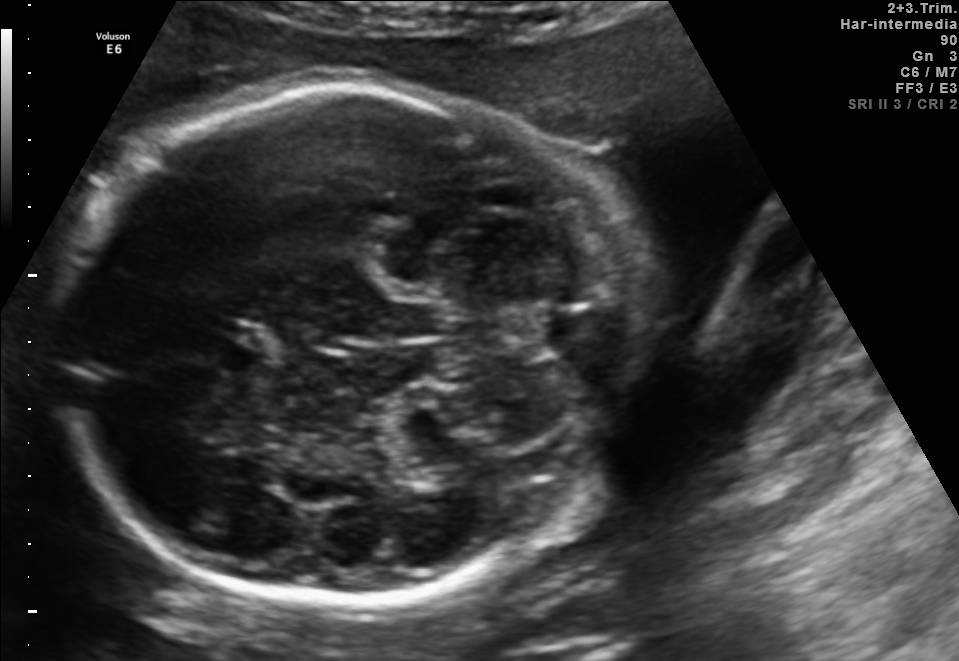
Fetal brain, trans-cerebellum plane. Locate the fetal head.

Head: [51,85,616,608]